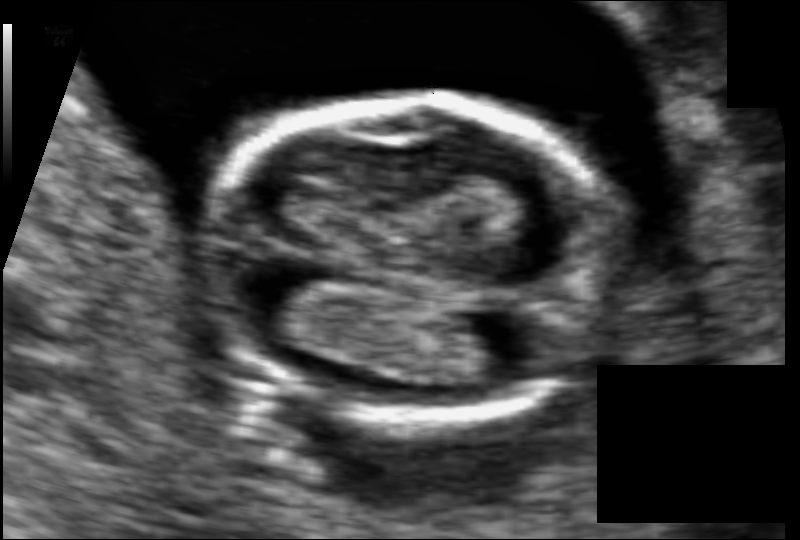
Fetal head ultrasound. Image width: 59.9 mm. Give [x1,y1,x2,y2] bounding boxes for each visible structure among: fetal head, CSP, LV.

Head: [209,97,630,418]